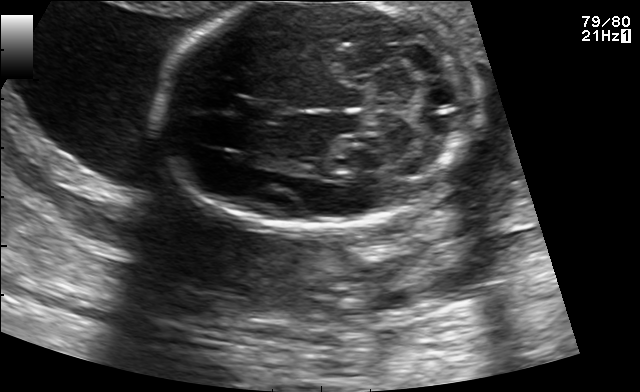
Fetal brain, trans-cerebellum plane. Locate the fetal head and, if visible, the cavum septum pellucidum (CSP) and lateral ventricle (LV). Give bounding boxes as [x1,y1,x2,y2].

Head: [156,3,483,228]
CSP: [236,97,287,125]